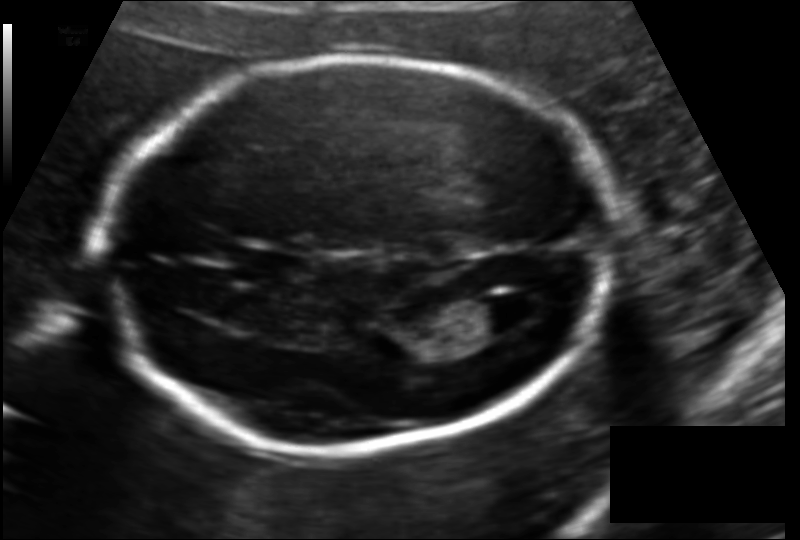
In this fetal head ultrasound, give the bounding box of the fetal head. Image width: 101.5 mm.

[103,59,609,450]